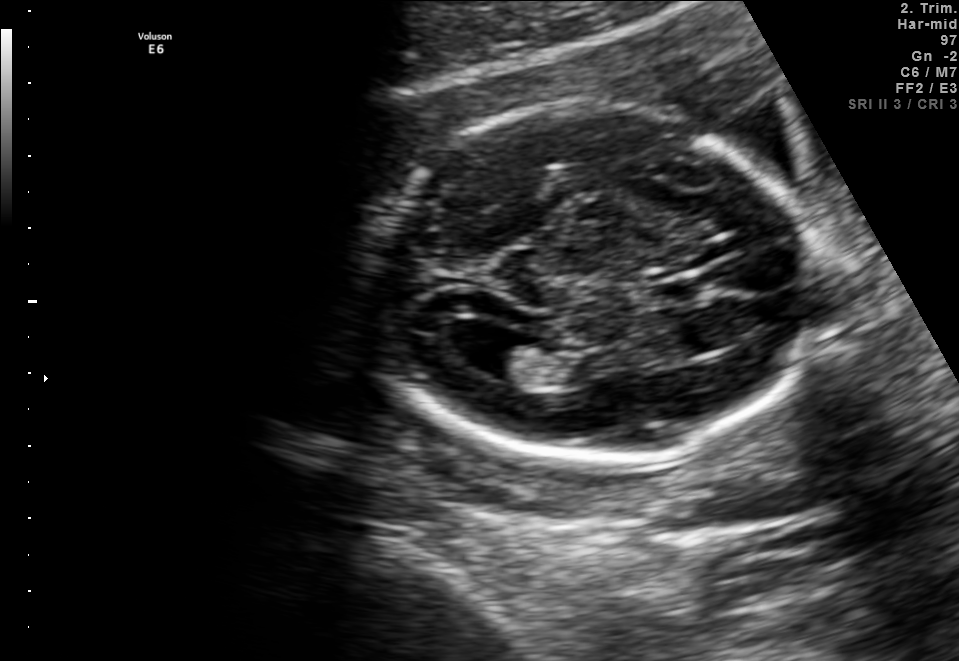
Fetal brain, trans-ventricular plane. Locate the lateral ventricle.

Lateral ventricle: [453,315,535,385]